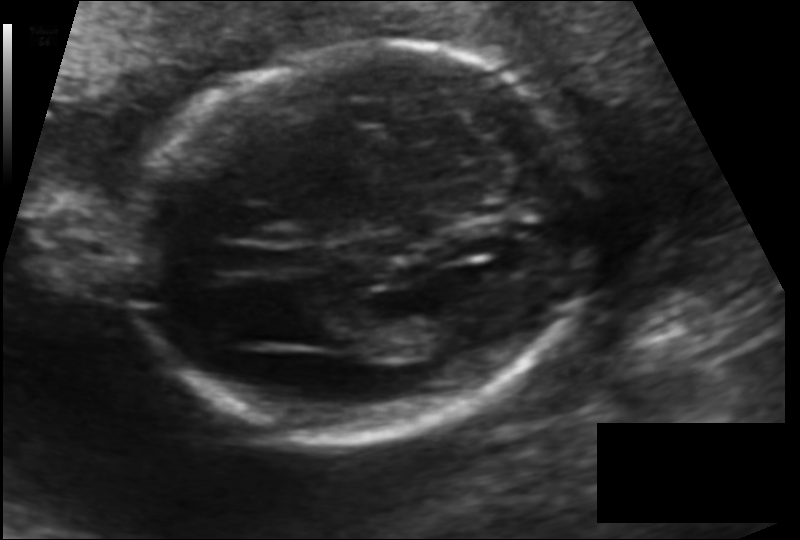
In this fetal head ultrasound, give the bounding box of the fetal head. Image width: 96.4 mm.

[132,44,590,434]